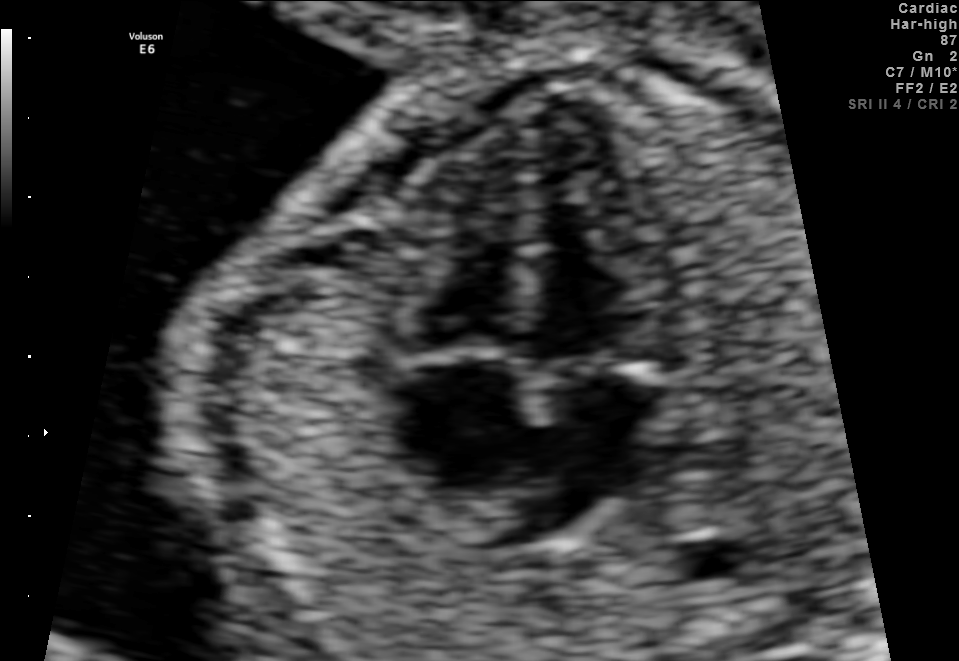
This is a 2D ultrasound frame. Does it show fetal abdomen, fetal brain, fetal femur, fetal thorax, maternal cervix, or other? If it's fetal brain and one of the three standard brain planes (trans-thalamic, trans-cerebellum, trans-ventricular), name which.

Fetal thorax